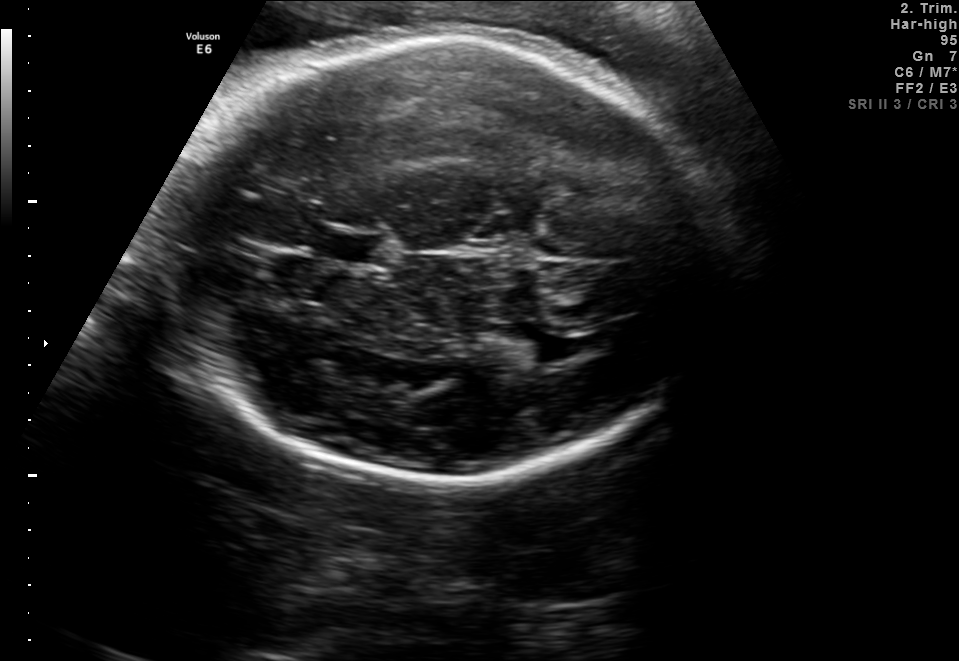
Classify this ultrasound image as one of these — fetal abdomen, fetal brain, fetal femur, fetal thorax, maternal cervix, or other. If it's fetal brain and one of the three standard brain planes (trans-thalamic, trans-cerebellum, trans-ventricular), name which.

Fetal brain (trans-thalamic plane)